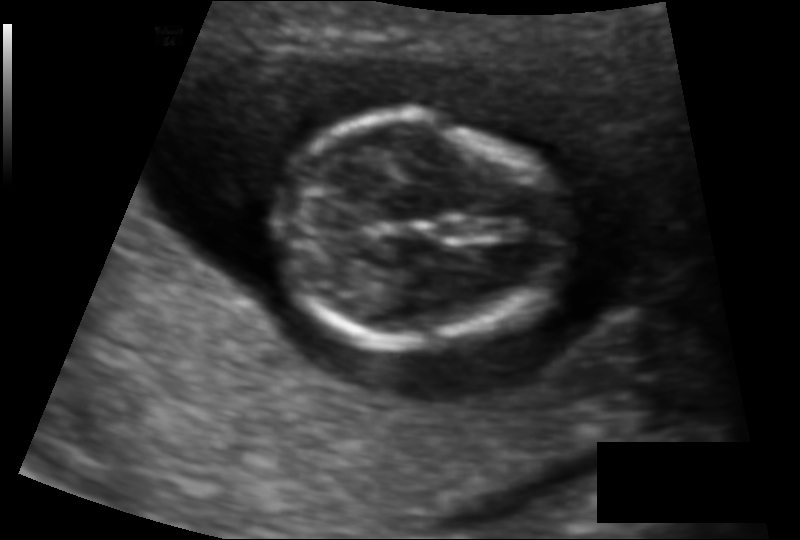
Fetal head ultrasound. Image width: 76.6 mm. Locate the fetal head.

Head: [275,119,563,344]